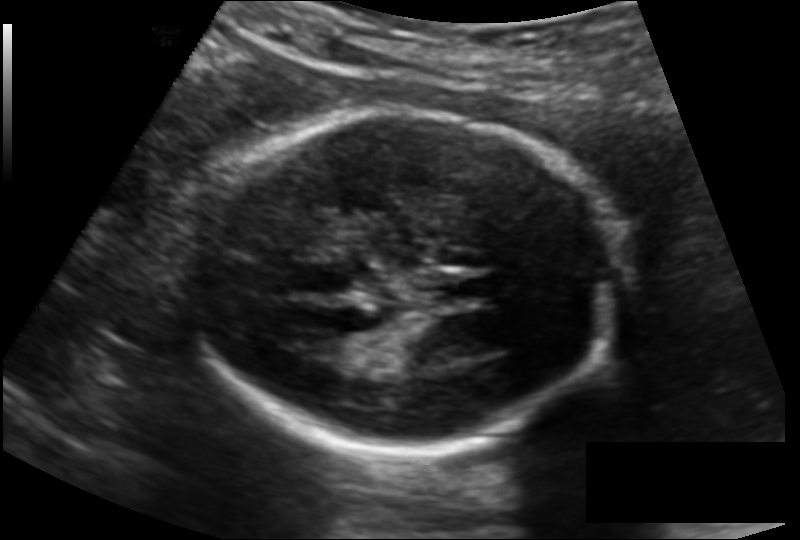
Estimate the fetal head circumference from this 2D ultrasound. Image width: 107.6 mm.

Head circumference: 168.3 mm.